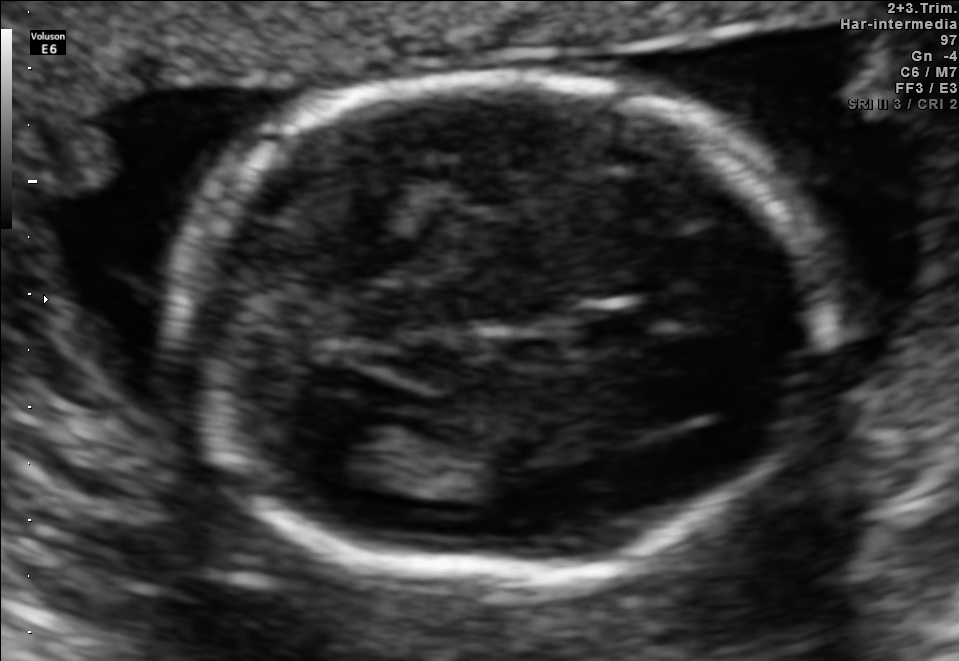
Identify the standard plane in this ultrasound image: fetal abdomen, fetal brain, fetal femur, fetal thorax, maternal cervix, or other. If it's fetal brain and one of the three standard brain planes (trans-thalamic, trans-cerebellum, trans-ventricular), name which.

Fetal brain (trans-thalamic plane)